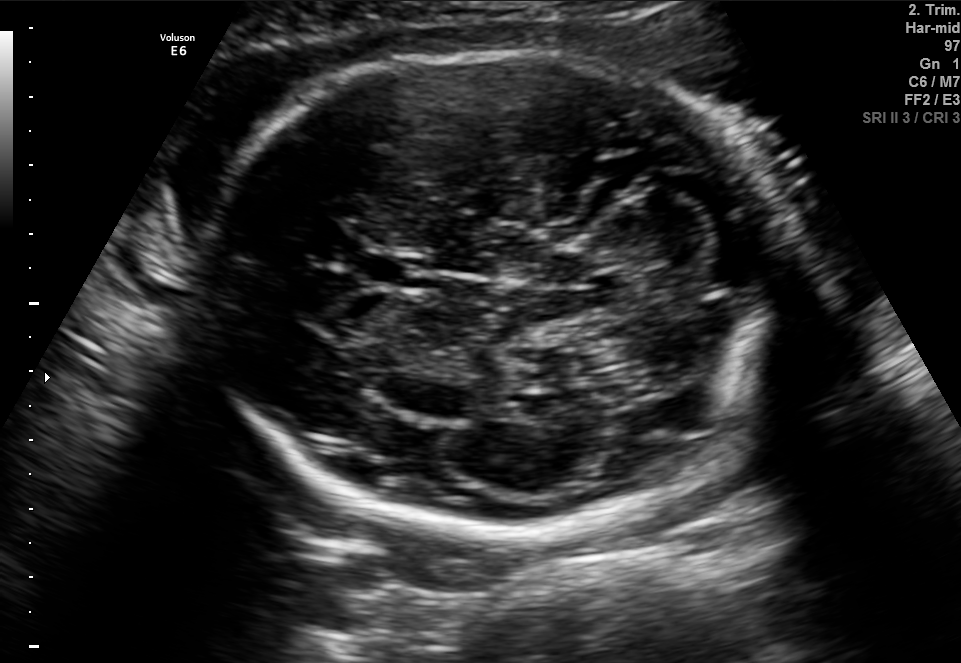
In this fetal brain, trans-cerebellum plane, give the bounding box of the fetal head.

[207,53,786,530]